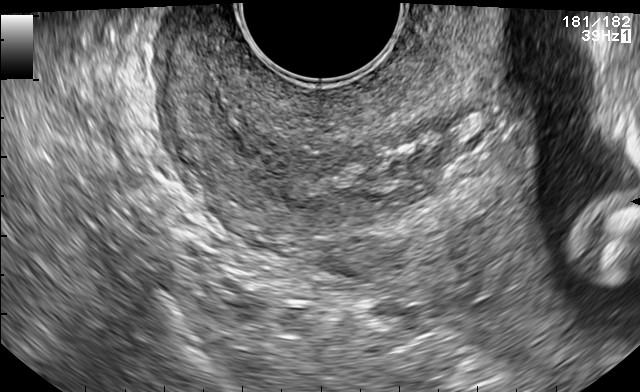
Classify this ultrasound image as one of these — fetal abdomen, fetal brain, fetal femur, fetal thorax, maternal cervix, or other. If it's fetal brain and one of the three standard brain planes (trans-thalamic, trans-cerebellum, trans-ventricular), name which.

Maternal cervix